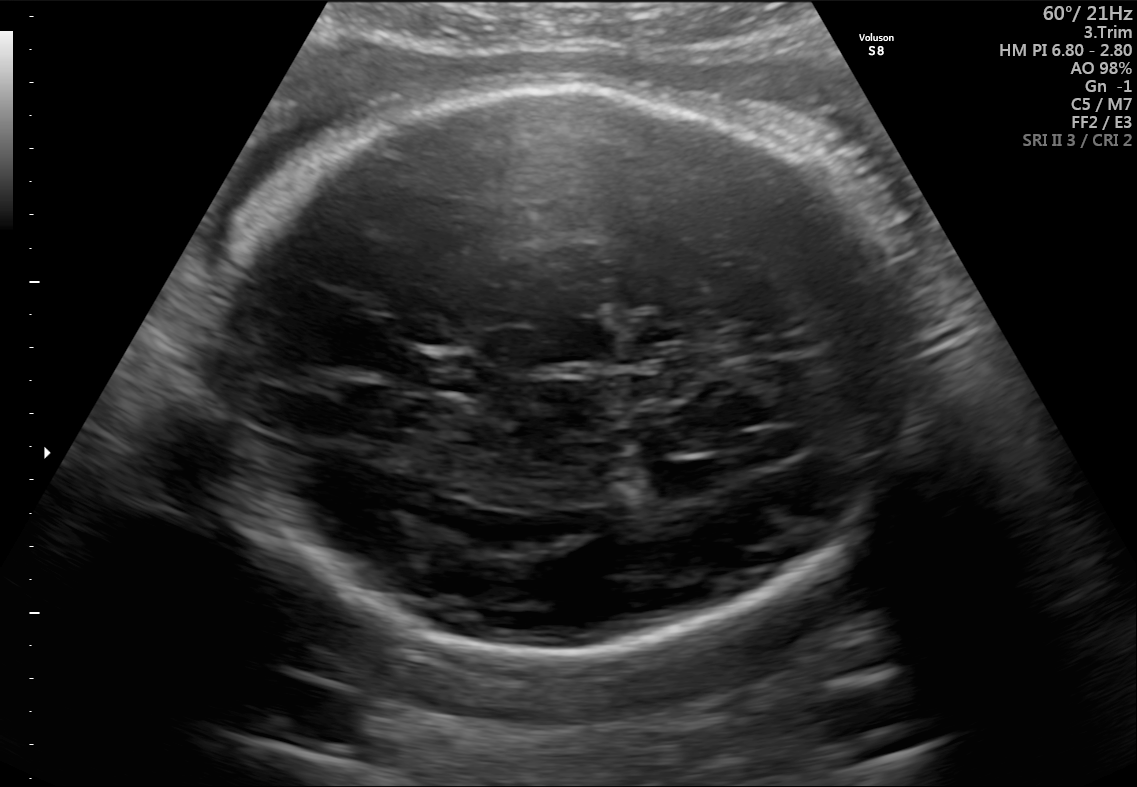
Fetal brain, trans-thalamic plane. Locate the fetal head.

Head: [206,90,909,654]